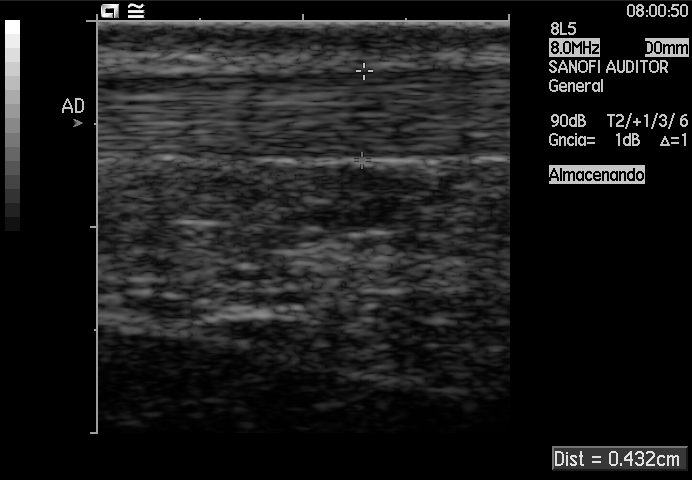
Classify this ultrasound image as one of these — fetal abdomen, fetal brain, fetal femur, fetal thorax, maternal cervix, or other. If it's fetal brain and one of the three standard brain planes (trans-thalamic, trans-cerebellum, trans-ventricular), name which.

Other